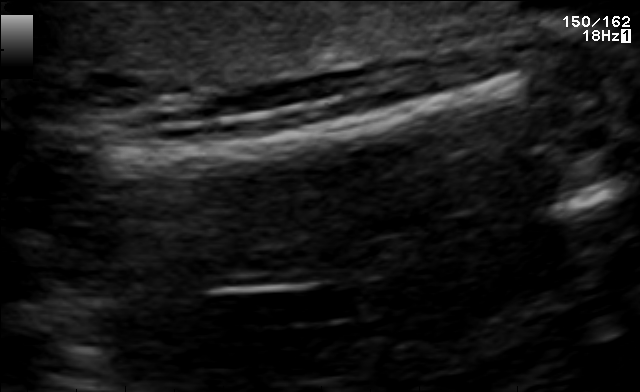
Identify the standard plane in this ultrasound image: fetal abdomen, fetal brain, fetal femur, fetal thorax, maternal cervix, or other. If it's fetal brain and one of the three standard brain planes (trans-thalamic, trans-cerebellum, trans-ventricular), name which.

Fetal femur